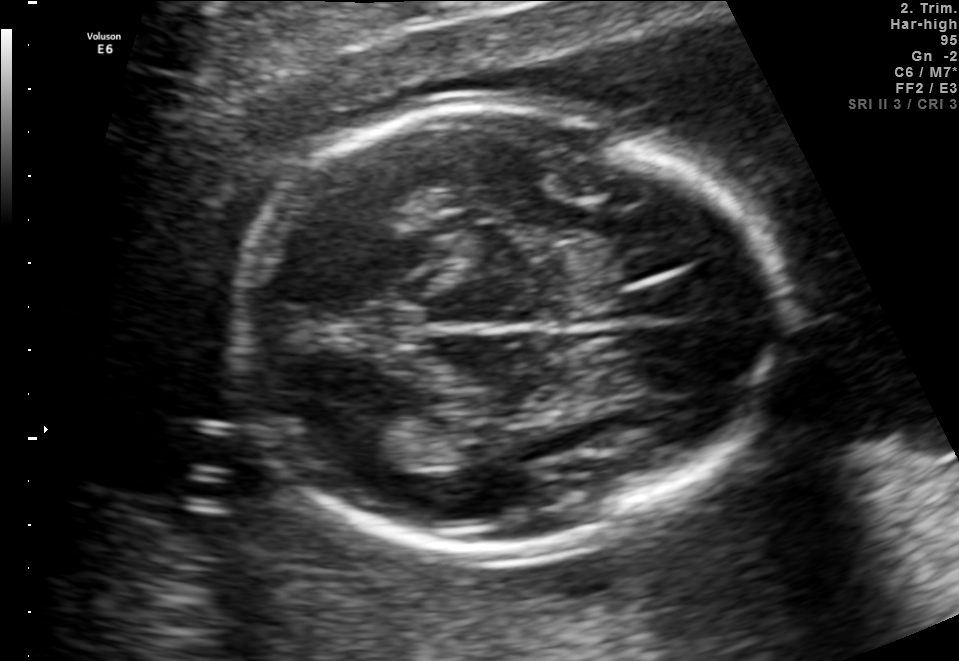
Fetal brain, trans-thalamic plane. Locate the fetal head.

Head: [231,110,786,549]